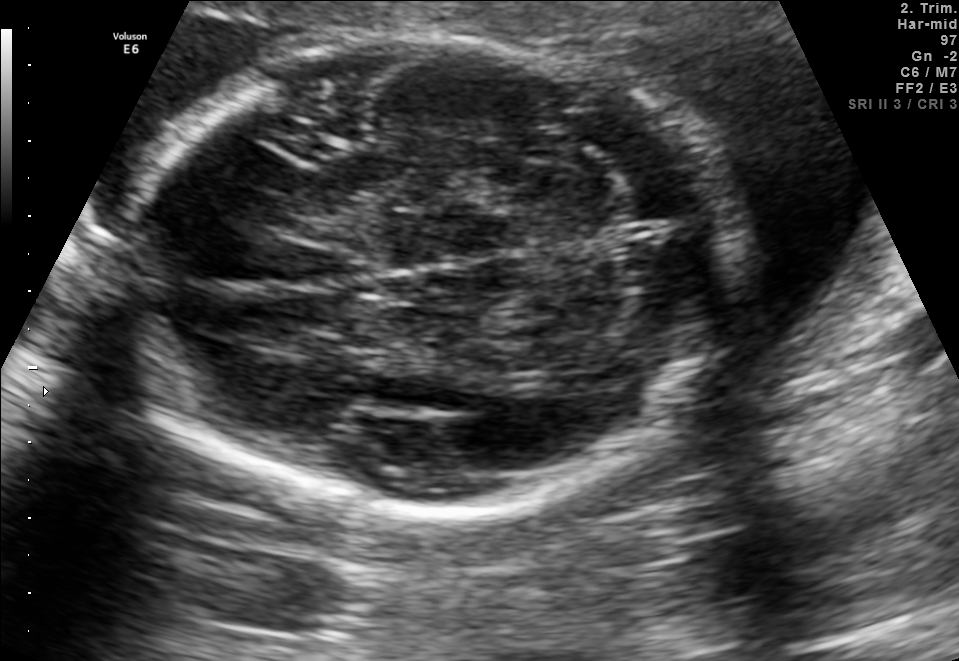
In this fetal brain, trans-cerebellum plane, give the bounding box of the fetal head.

[121,37,742,512]